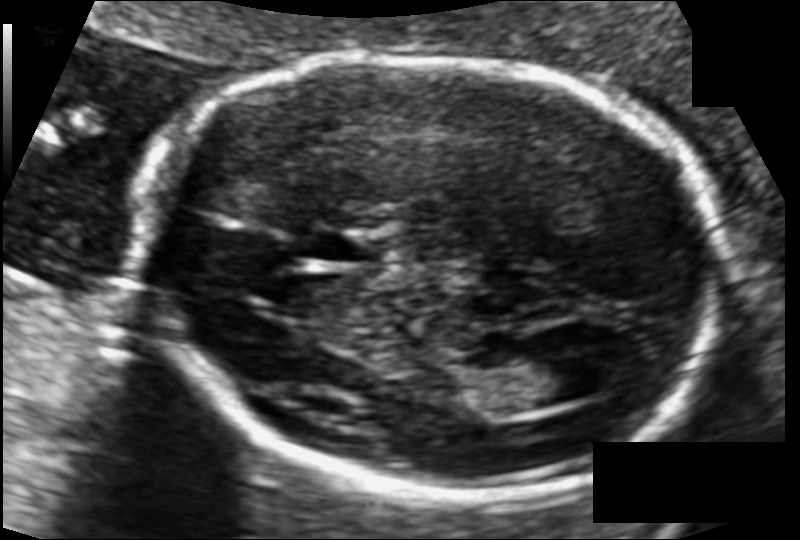
In this fetal head ultrasound, give the bounding box of the fetal head. Image width: 81.0 mm.

[140,54,723,496]